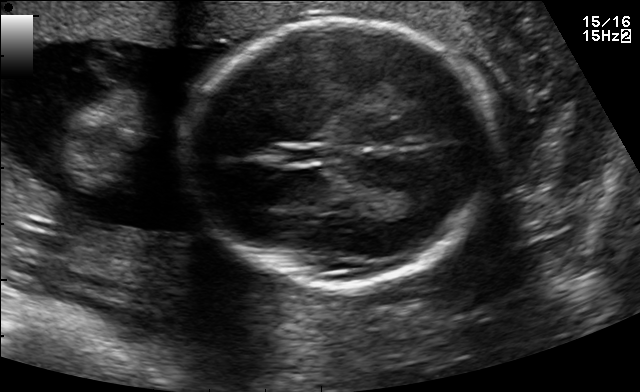
Fetal brain, trans-thalamic plane. Where is the cavum septum pellucidum?

CSP bounding box: [280,144,331,165]